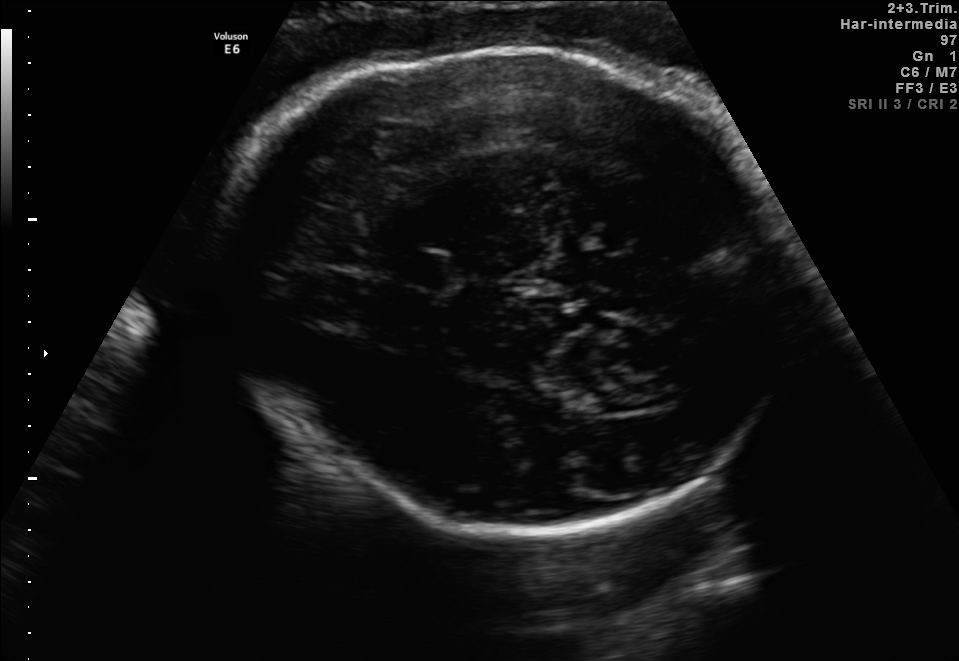
Fetal brain, trans-thalamic plane. Where is the cavum septum pellucidum?

CSP bounding box: [403,252,452,290]